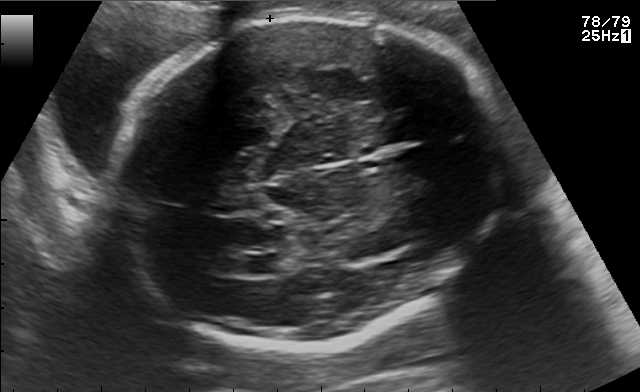
Fetal brain, trans-ventricular plane. Where is the fetal head?

Head bounding box: [113,13,518,354]